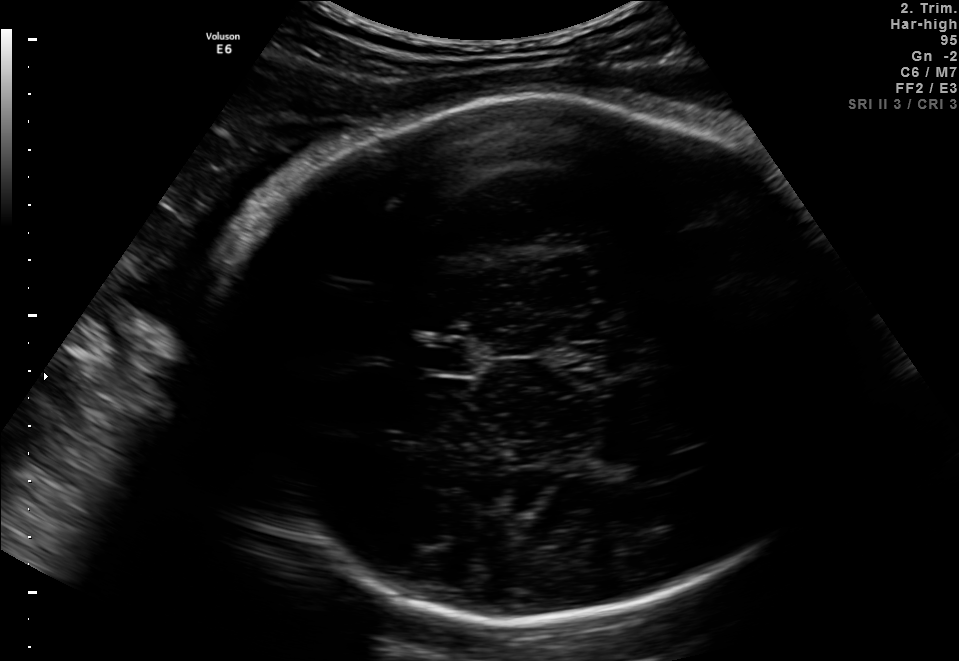
Fetal brain, trans-thalamic plane. Where is the fetal head?

Head bounding box: [204,92,851,615]